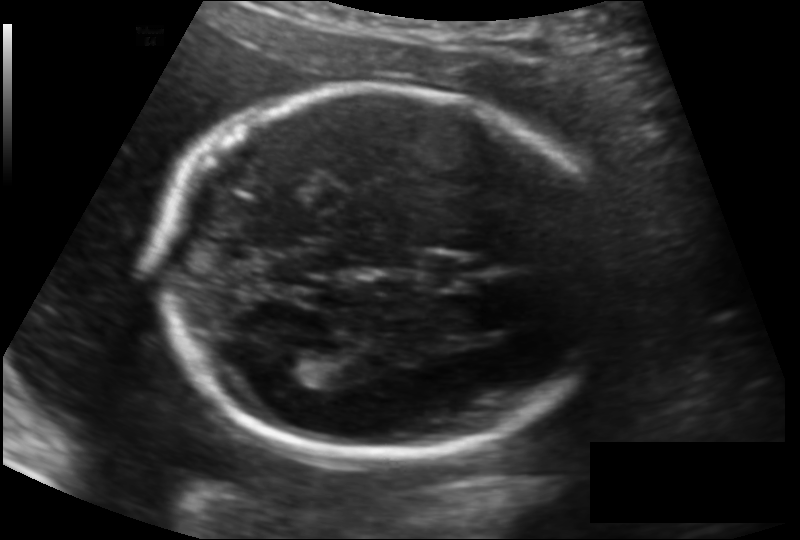
What is the fetal head circumference? Image width is 107.5 mm.

181.0 mm